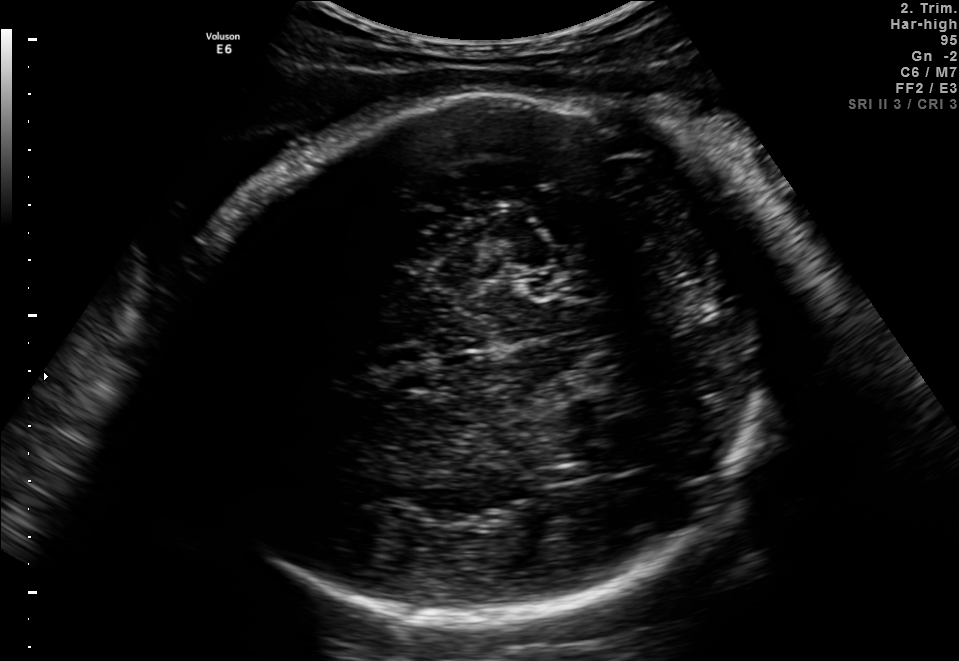
In this fetal brain, trans-thalamic plane, give bounding boxes for the head outline, cavum septum pellucidum (CSP), and lateral ventricle (LV), where visible.

Head: [172,82,797,625]